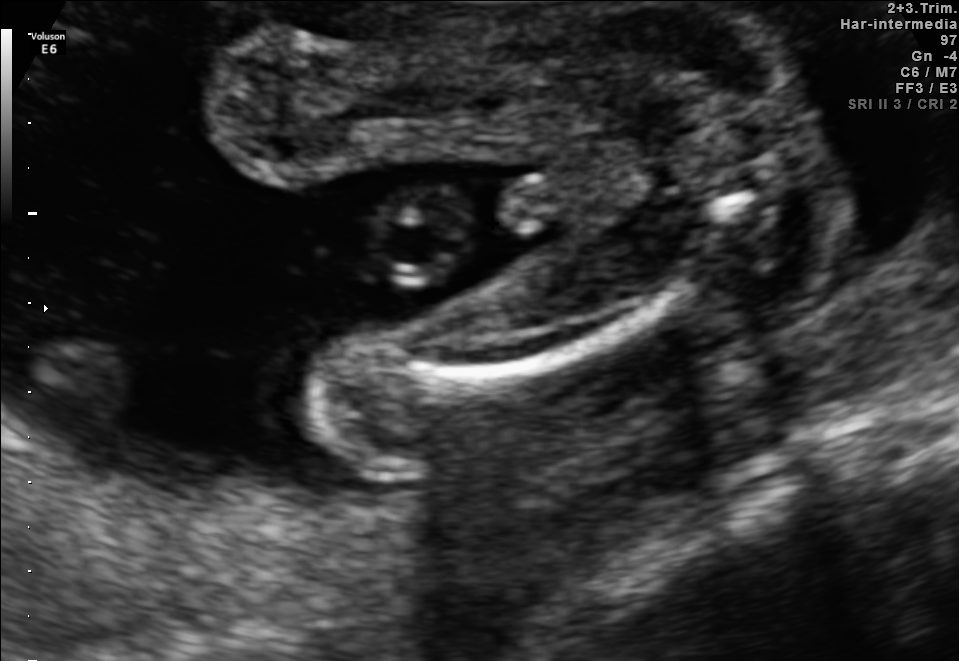
Classify this ultrasound image as one of these — fetal abdomen, fetal brain, fetal femur, fetal thorax, maternal cervix, or other. If it's fetal brain and one of the three standard brain planes (trans-thalamic, trans-cerebellum, trans-ventricular), name which.

Fetal femur